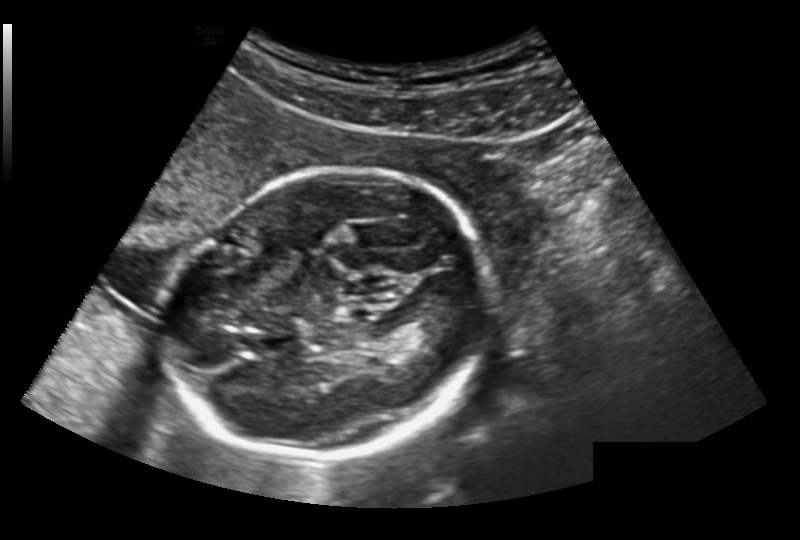
Fetal head ultrasound. Image width: 152.5 mm. Give [x1,y1,x2,y2] bounding boxes for each visible structure among: fetal head, CSP, LV.

Head: [174,167,485,462]